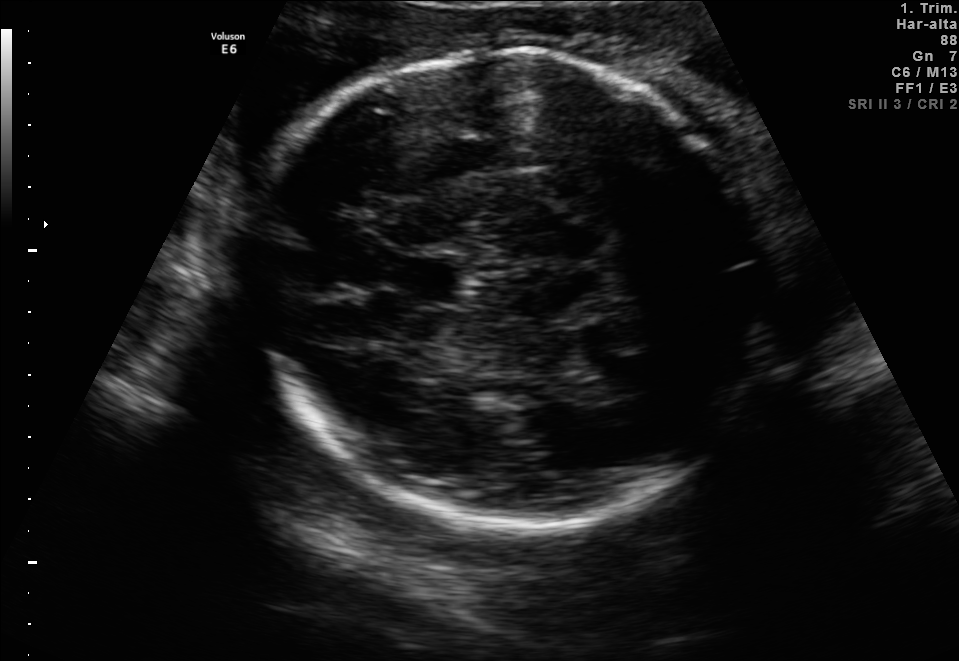
Which standard ultrasound plane is shown: fetal abdomen, fetal brain, fetal femur, fetal thorax, maternal cervix, or other? If it's fetal brain and one of the three standard brain planes (trans-thalamic, trans-cerebellum, trans-ventricular), name which.

Fetal brain (trans-thalamic plane)